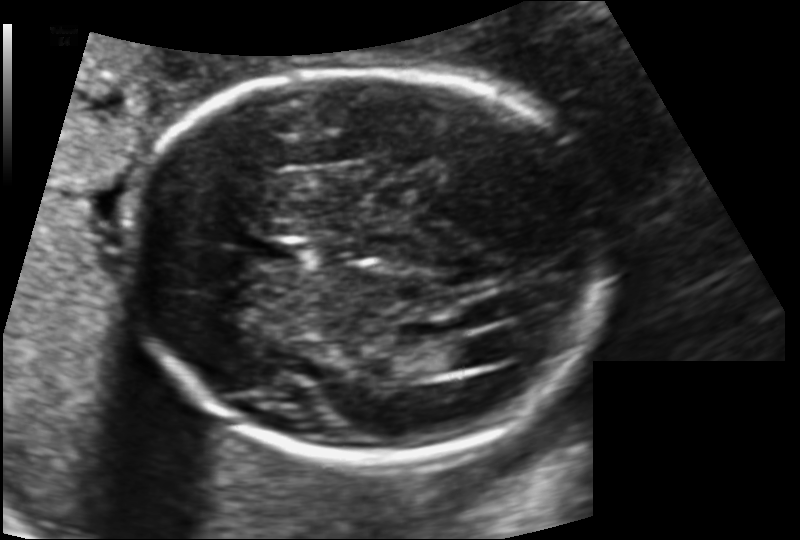
Fetal head ultrasound. Image width: 107.8 mm. Locate the fetal head.

Head: [123,68,611,457]